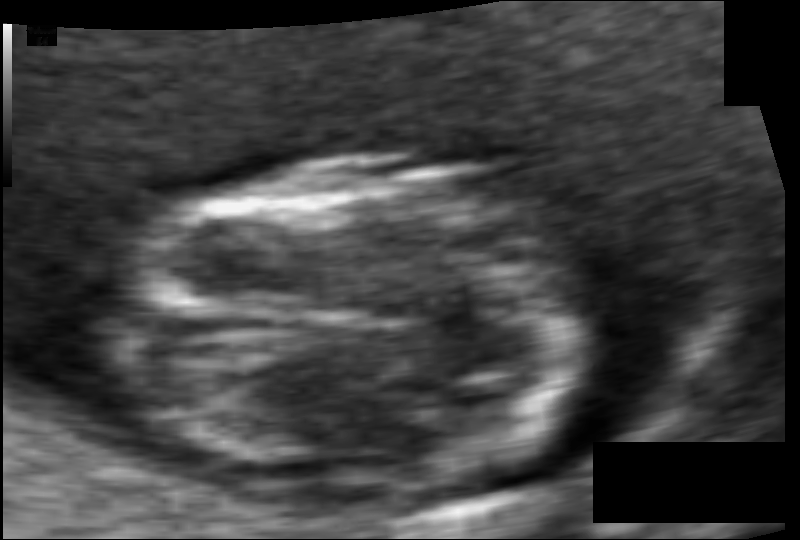
Fetal head ultrasound. Image width: 39.5 mm. Where is the fetal head?

Head bounding box: [112,164,601,495]